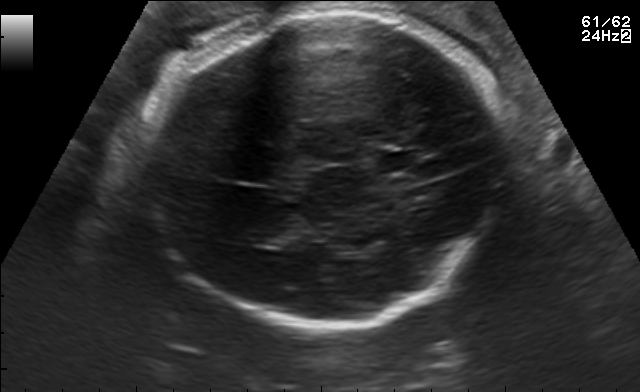
Fetal brain, trans-thalamic plane. Locate the fetal head and, if visible, the cavum septum pellucidum (CSP) and lateral ventricle (LV). Give bounding boxes as [x1,y1,x2,y2].

Head: [137,12,505,326]
CSP: [375,149,417,174]